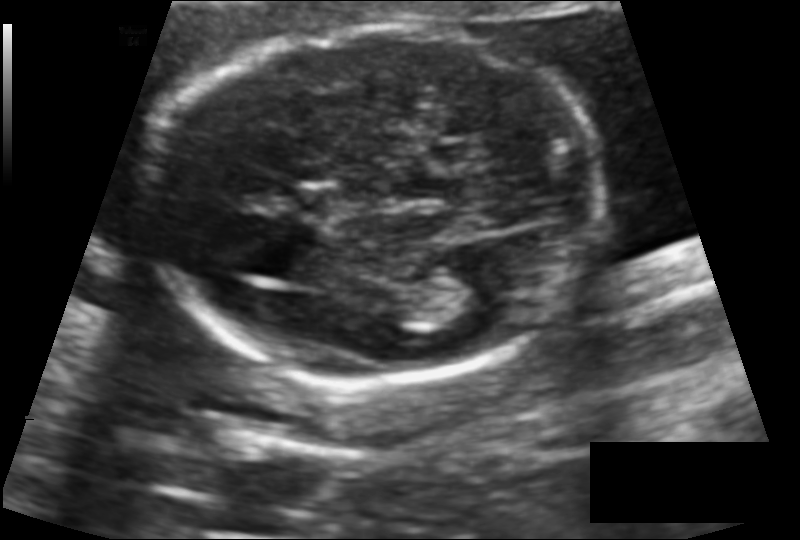
Estimate the fetal head circumference from this 2D ultrasound. Image width: 94.4 mm.

Head circumference: 156.9 mm.